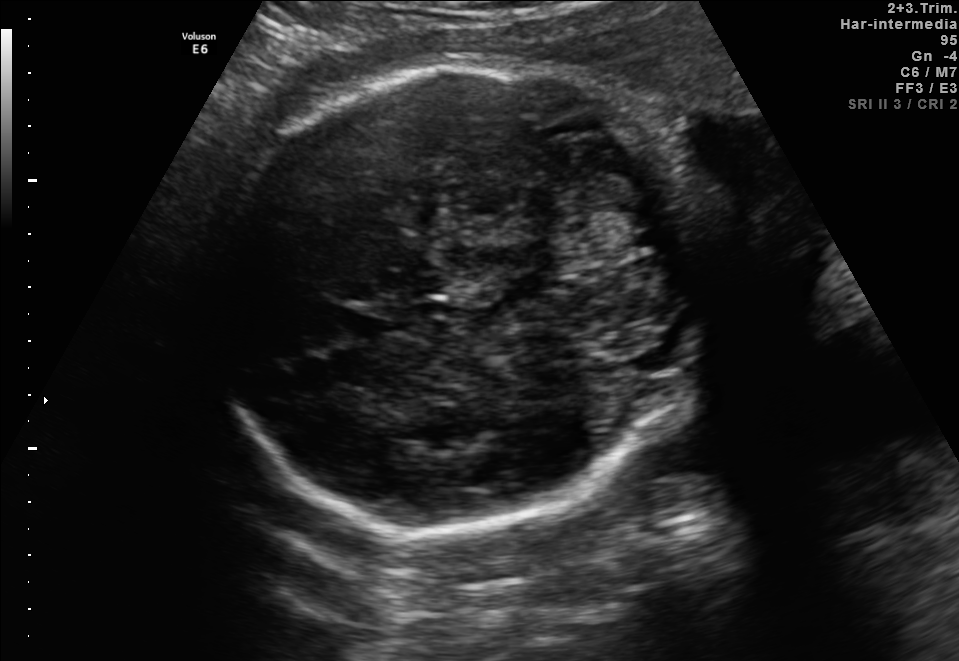
In this fetal brain, trans-cerebellum plane, give the bounding box of the fetal head.

[213,57,722,534]